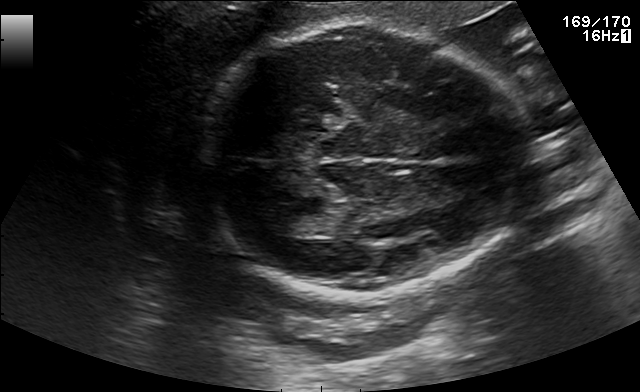
In this fetal brain, trans-thalamic plane, give the bounding box of the fetal head.

[196,23,530,297]